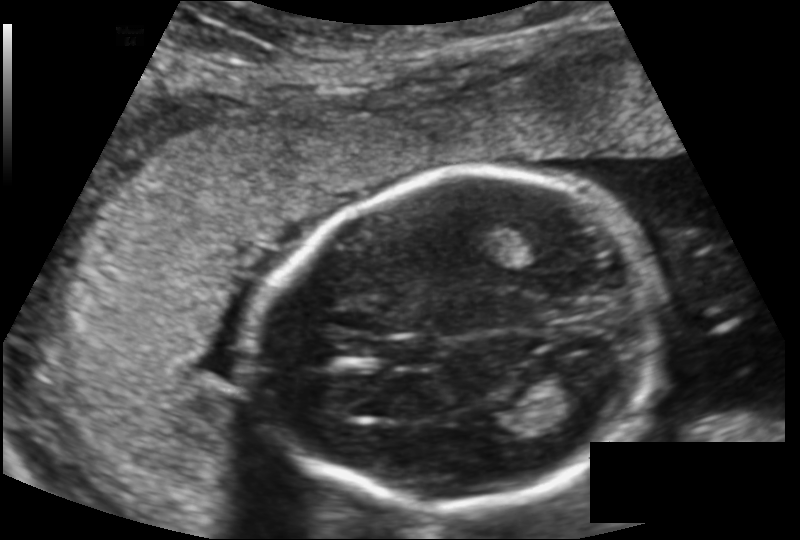
Estimate the fetal head circumference from this 2D ultrasound. Image width: 119.2 mm.

Head circumference: 182.4 mm.